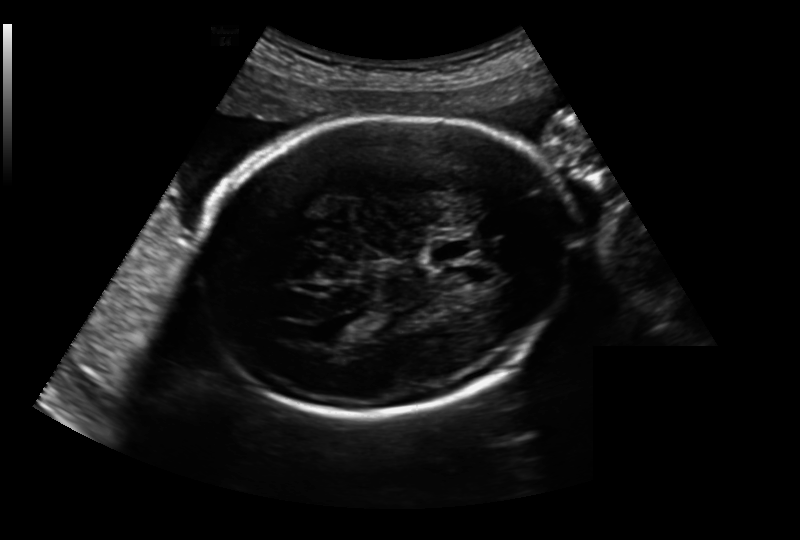
Estimate the fetal head circumference from this 2D ultrasound. Image width: 170.6 mm.

Head circumference: 233.3 mm.